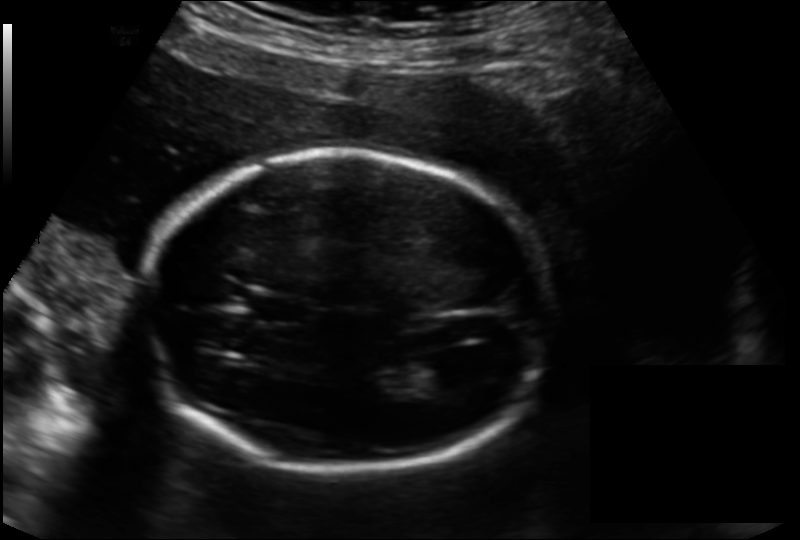
In this fetal head ultrasound, give the bounding box of the fetal head. Image width: 133.1 mm.

[147,148,551,472]